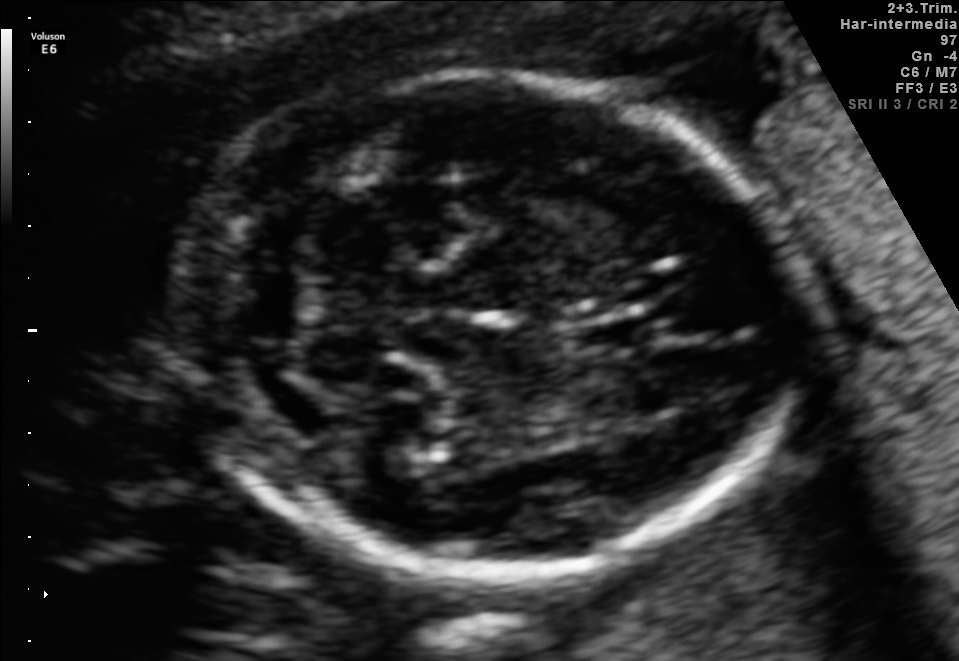
In this fetal brain, trans-cerebellum plane, give the bounding box of the cavum septum pellucidum.

[565,305,656,365]